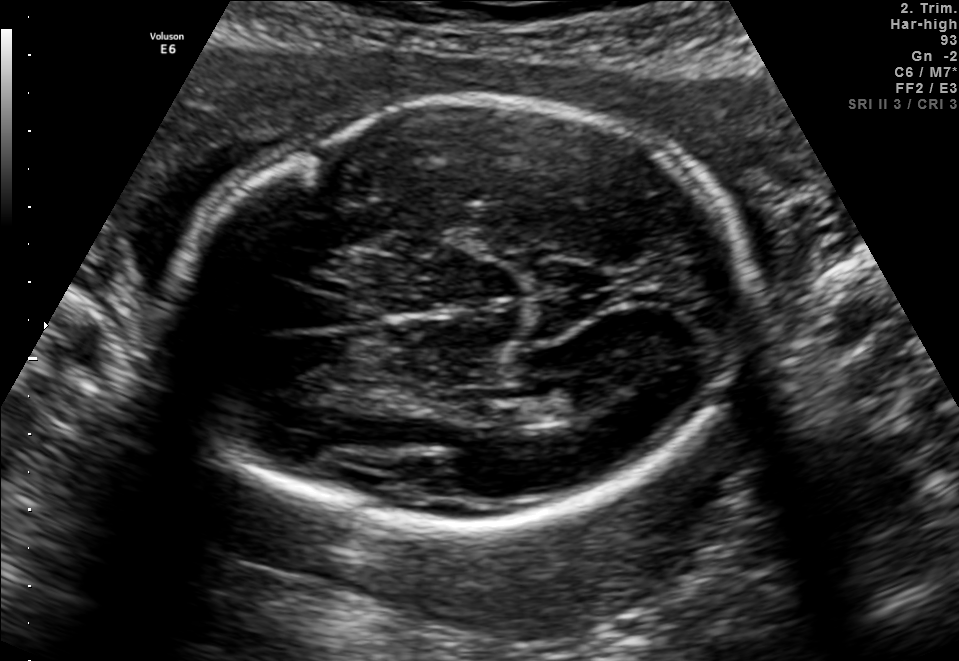
Fetal brain, trans-thalamic plane. Locate the lateral ventricle.

Lateral ventricle: [511,368,604,430]